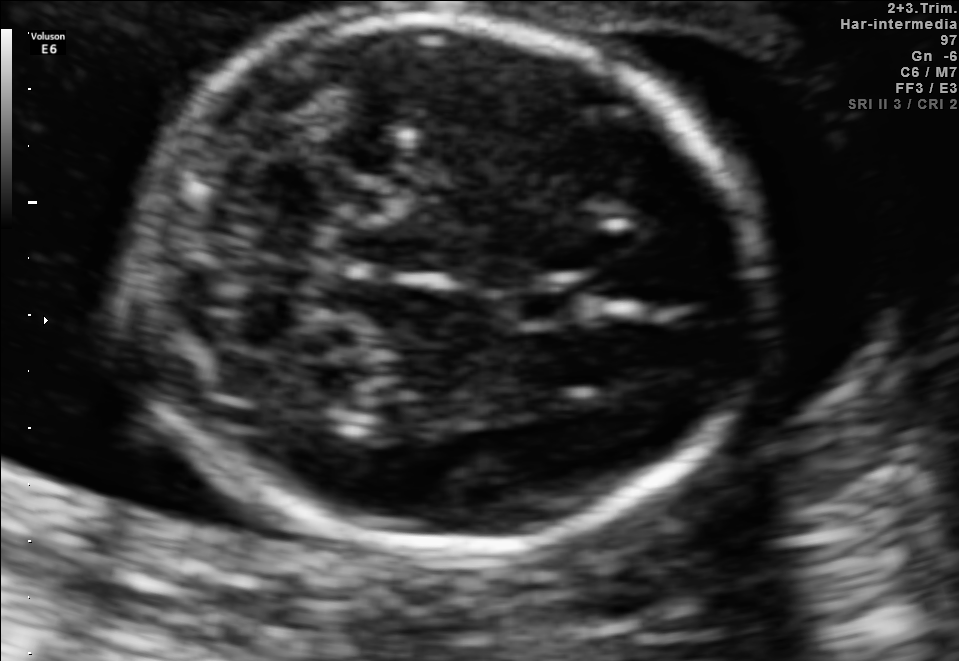
Fetal brain, trans-cerebellum plane. Locate the cavum septum pellucidum.

CSP: [506,278,581,329]